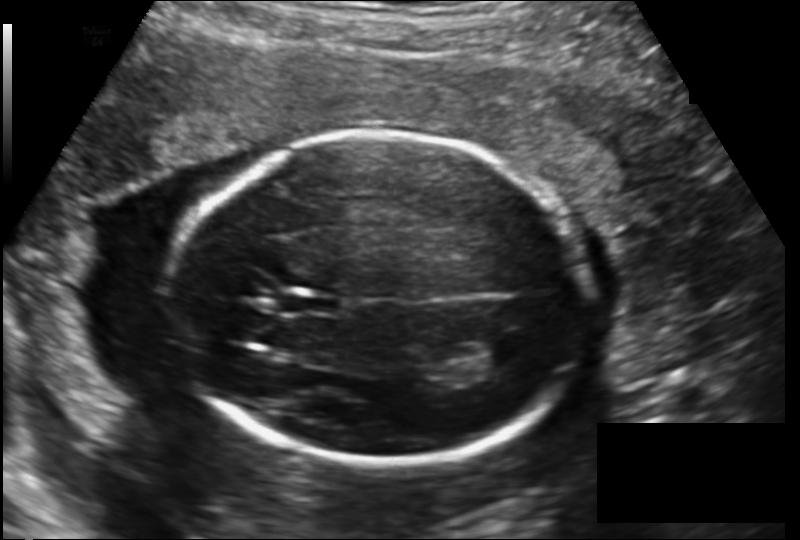
In this fetal head ultrasound, give the bounding box of the fetal head. Image width: 130.6 mm.

[167,133,593,464]